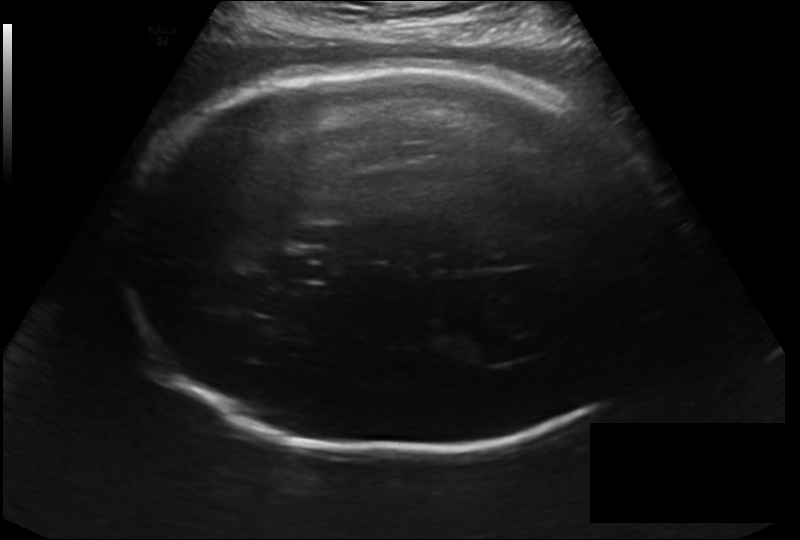
In this fetal head ultrasound, give bounding boxes for the head outline, cavum septum pellucidum (CSP), and lateral ventricle (LV), where visible. Image width: 171.6 mm.

Head: [122,64,677,452]
CSP: [279,247,329,283]
Lateral ventricle: [467,334,531,369]